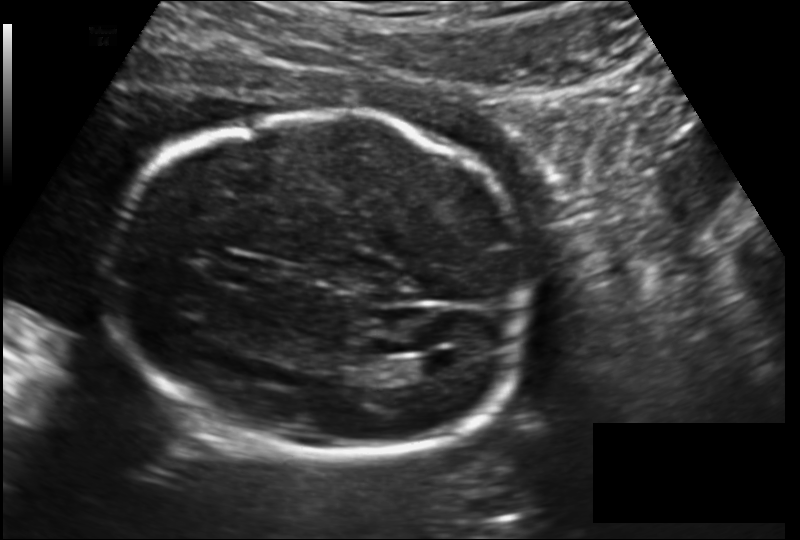
Fetal head ultrasound. Image width: 125.8 mm. Locate the fetal head and, if visible, the cavum septum pellucidum (CSP) and lateral ventricle (LV). Give bounding boxes as [x1,y1,x2,y2].

Head: [104,109,536,462]
CSP: [217,252,272,289]
Lateral ventricle: [411,349,461,382]